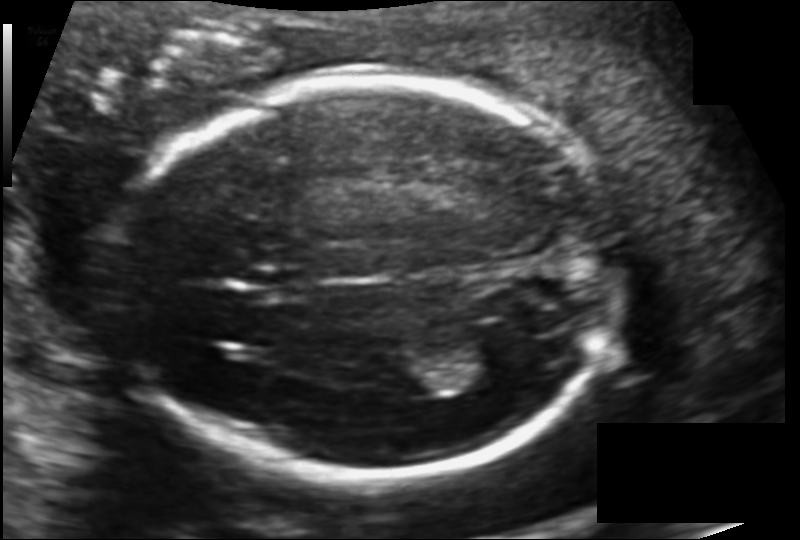
From this fetal ultrasound, estimate the head circumference (image width 101.2 mm).

Head circumference: 184.6 mm.